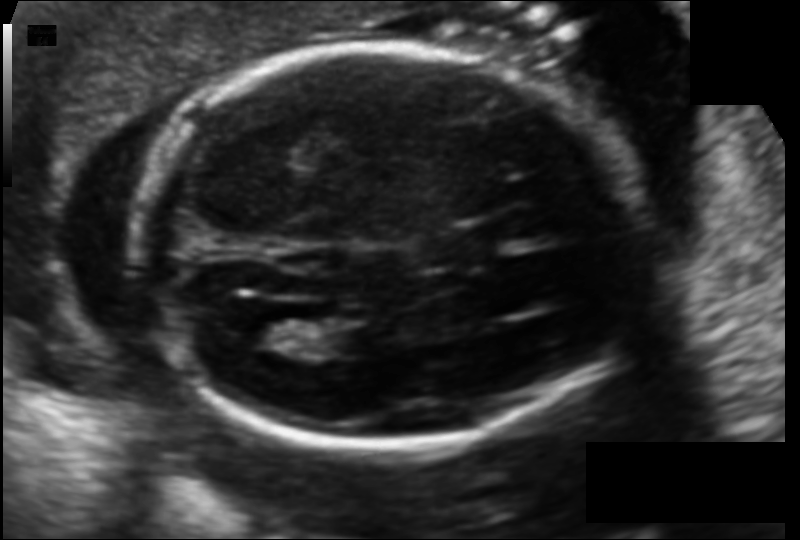
Estimate the fetal head circumference from this 2D ultrasound. Image width: 96.5 mm.

Head circumference: 175.1 mm.